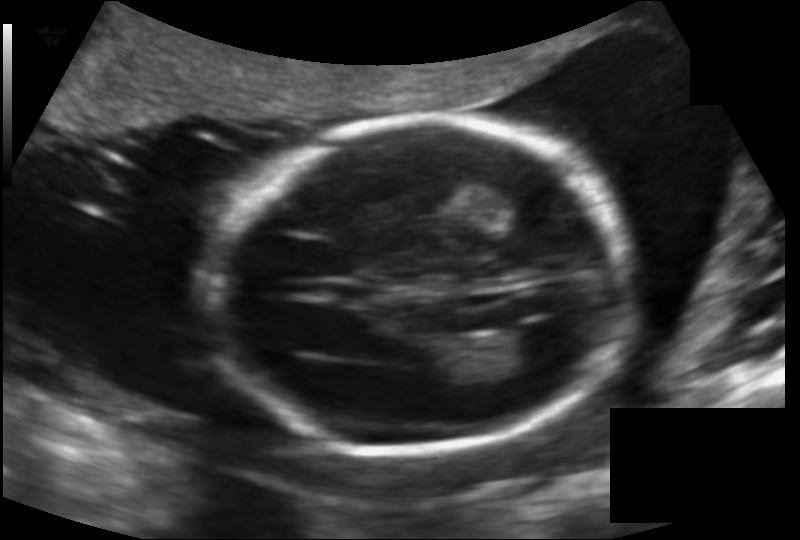
Measure the fetal head circumference shown in this ultrasound image. Image width: 113.7 mm.

Head circumference: 175.0 mm.